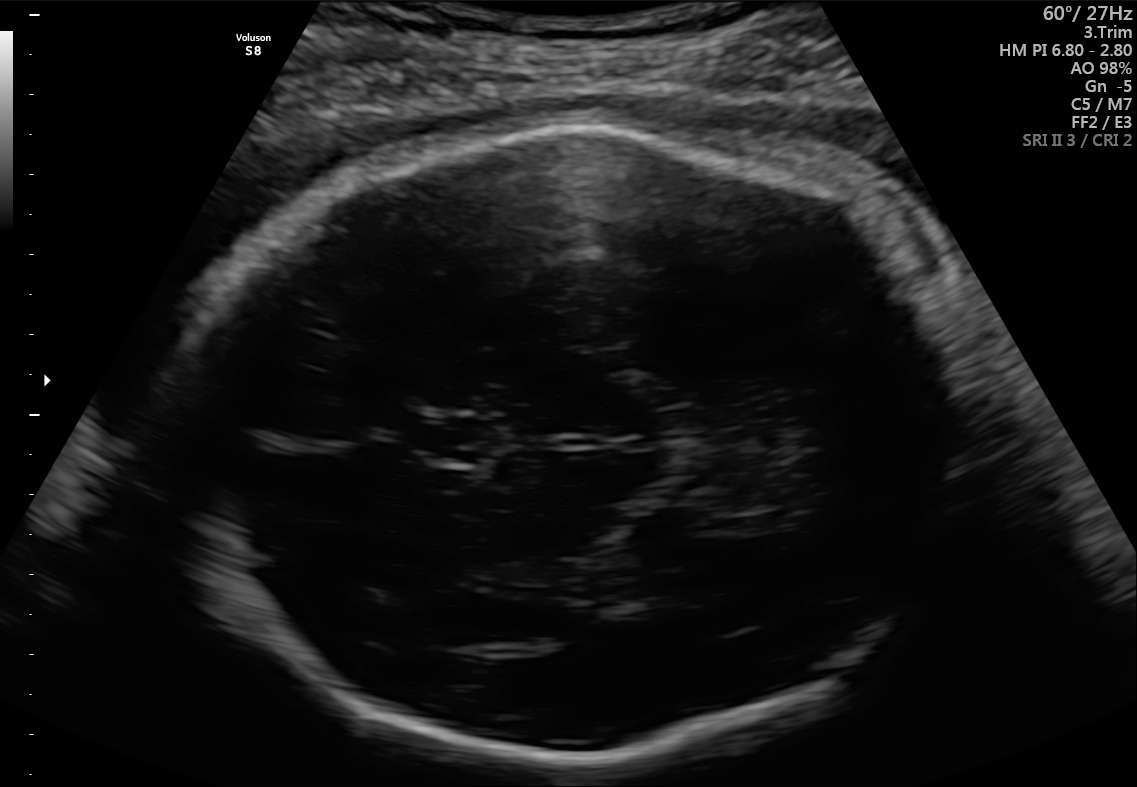
In this fetal brain, trans-thalamic plane, give bounding boxes for the head outline, cavum septum pellucidum (CSP), and lateral ventricle (LV), where visible.

Head: [166,130,992,764]
CSP: [418,417,488,464]